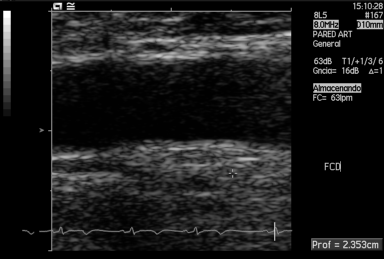
This is a 2D ultrasound frame. Does it show fetal abdomen, fetal brain, fetal femur, fetal thorax, maternal cervix, or other? If it's fetal brain and one of the three standard brain planes (trans-thalamic, trans-cerebellum, trans-ventricular), name which.

Other